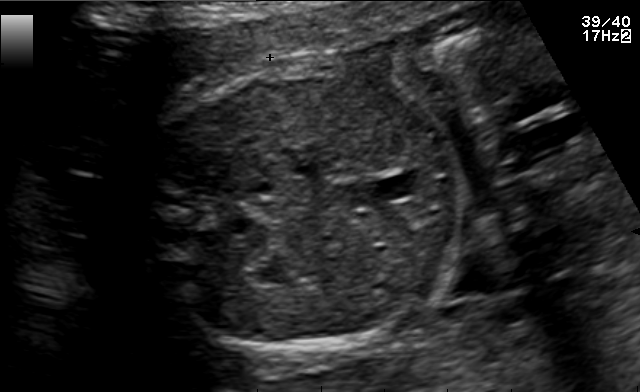
Which standard ultrasound plane is shown: fetal abdomen, fetal brain, fetal femur, fetal thorax, maternal cervix, or other? If it's fetal brain and one of the three standard brain planes (trans-thalamic, trans-cerebellum, trans-ventricular), name which.

Fetal abdomen